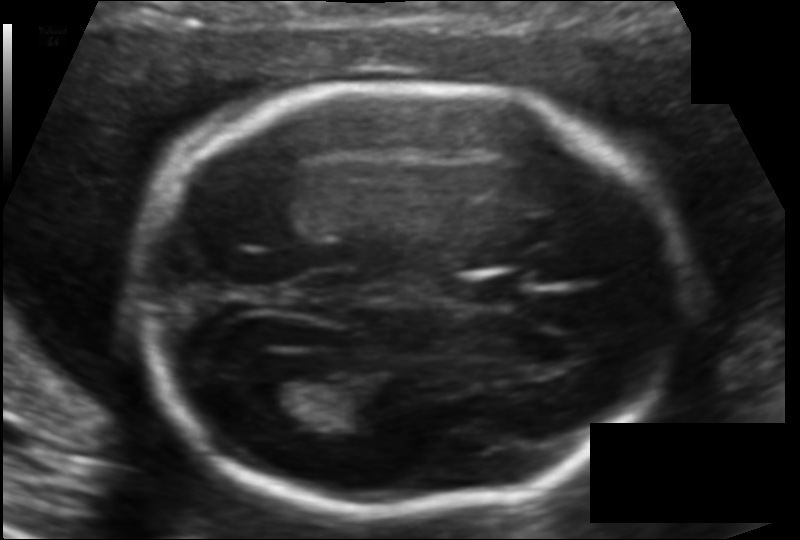
Fetal head ultrasound. Image width: 94.1 mm. Where is the cavum septum pellucidum?

CSP bounding box: [464,268,535,311]